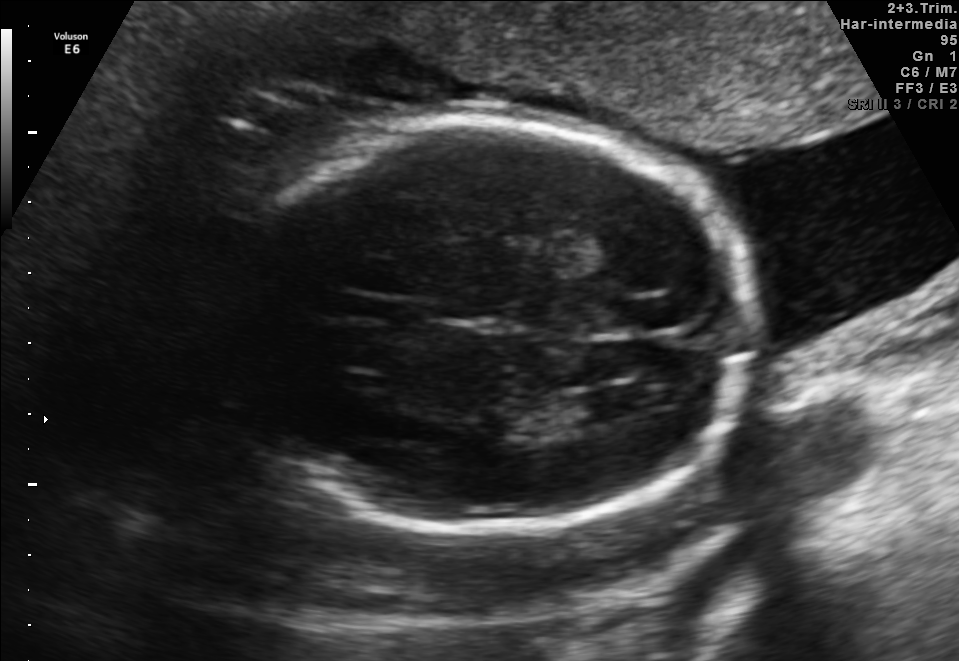
Fetal brain, trans-ventricular plane. Give [x1,y1,x2,y2] bounding boxes for each visible structure among: fetal head, CSP, LV.

Head: [235,111,762,536]
CSP: [352,297,409,324]
Lateral ventricle: [565,389,627,427]